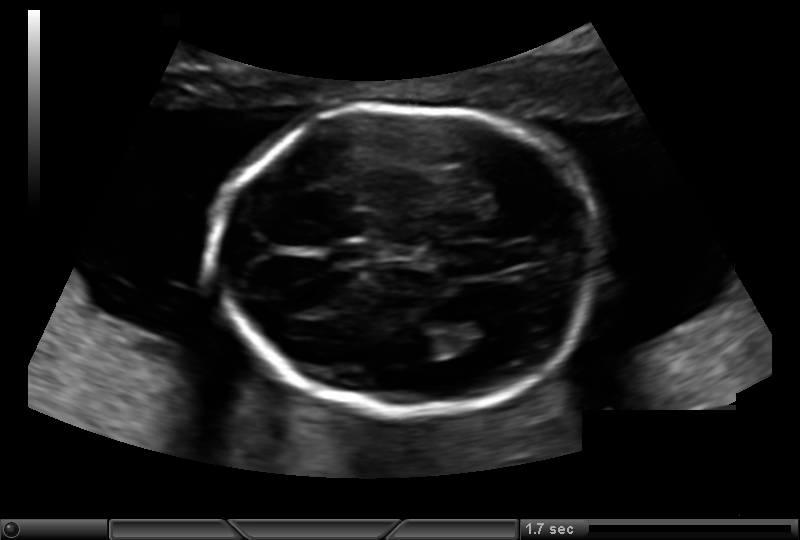
Fetal head ultrasound. Image width: 107.7 mm. Where is the cavum septum pellucidum?

CSP bounding box: [334,242,375,263]